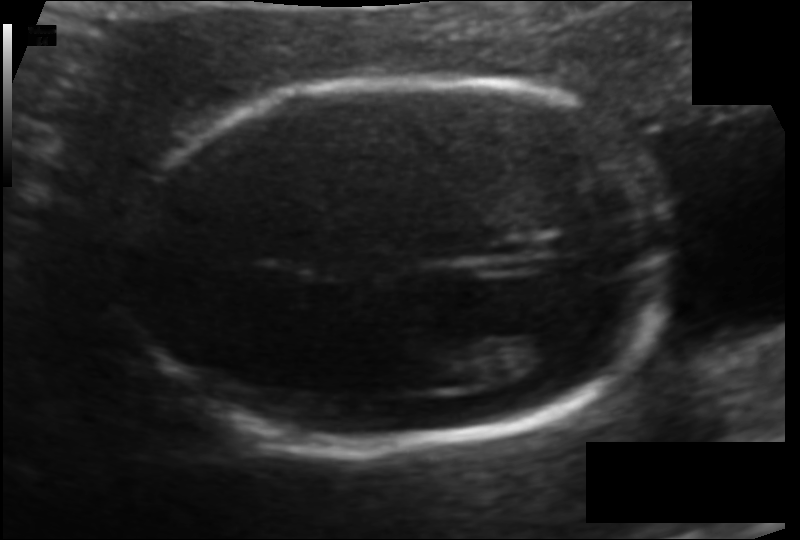
Fetal head ultrasound. Image width: 83.8 mm. Where is the fetal head?

Head bounding box: [126,73,677,446]